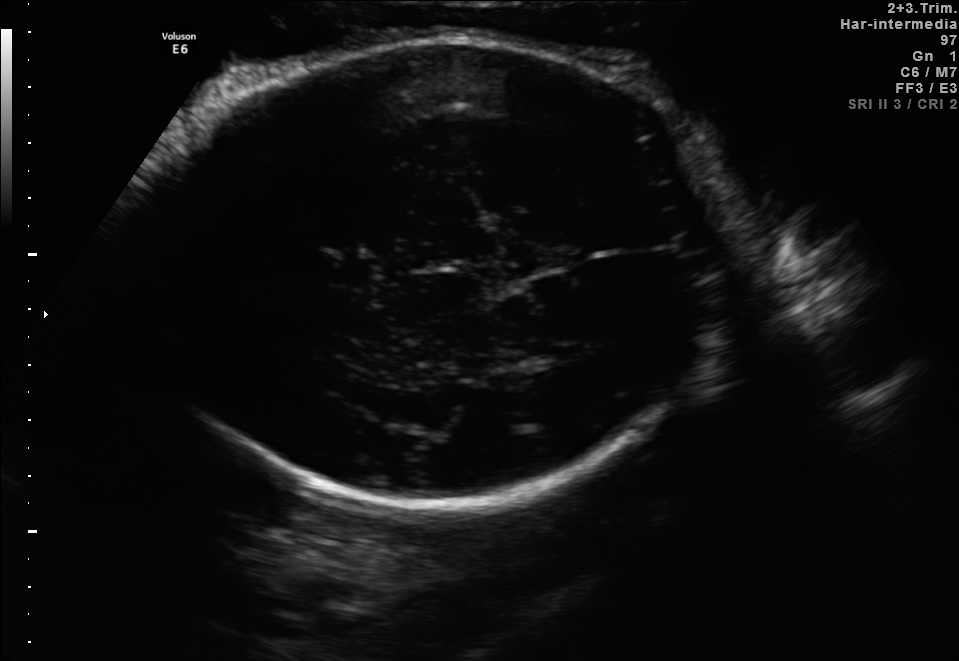
Identify the standard plane in this ultrasound image: fetal abdomen, fetal brain, fetal femur, fetal thorax, maternal cervix, or other. If it's fetal brain and one of the three standard brain planes (trans-thalamic, trans-cerebellum, trans-ventricular), name which.

Fetal brain (trans-thalamic plane)